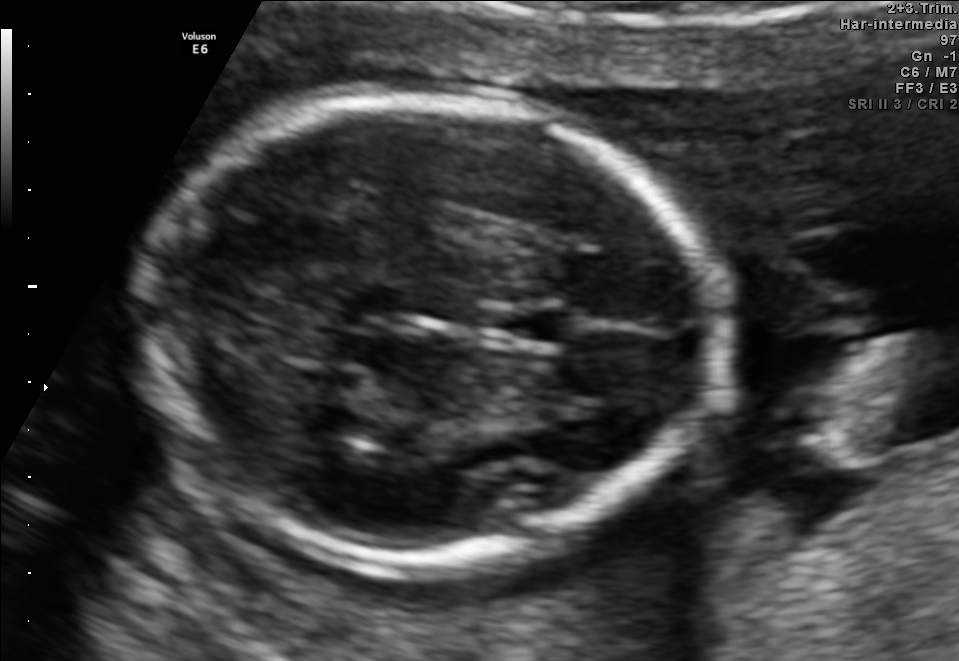
In this fetal brain, trans-thalamic plane, give the bounding box of the fetal head.

[139,98,724,567]